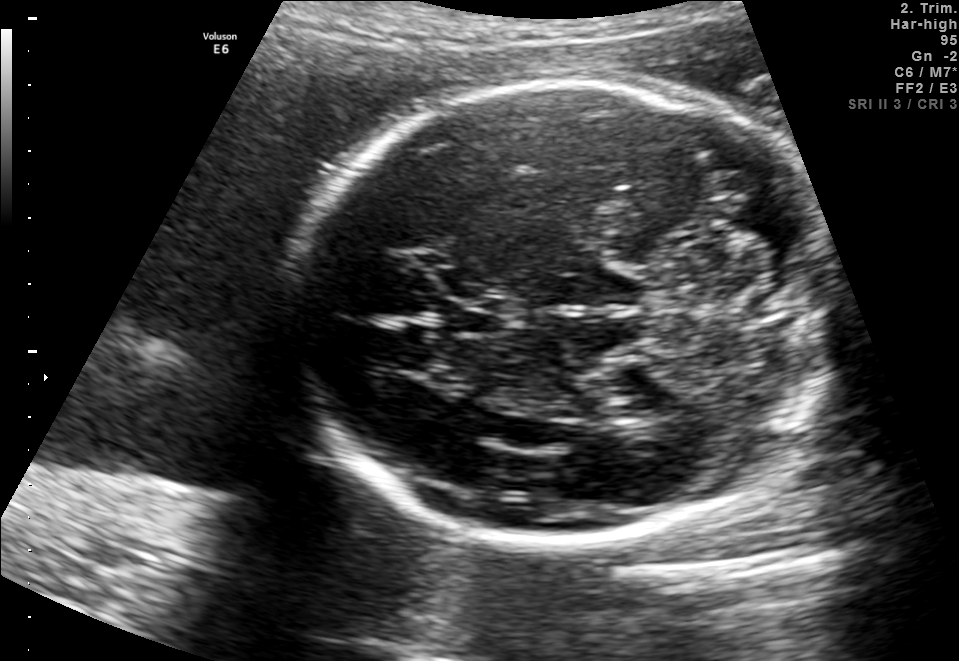
Fetal brain, trans-cerebellum plane. Where is the fetal head?

Head bounding box: [296,83,835,546]